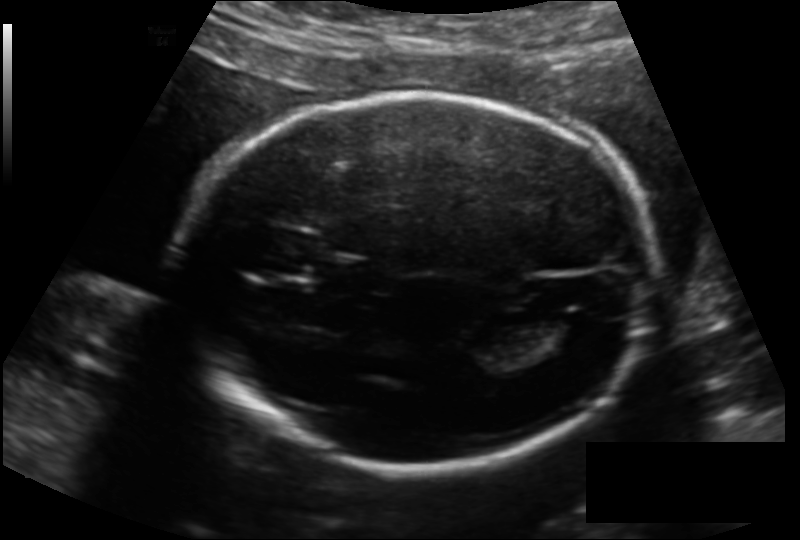
In this fetal head ultrasound, give the bounding box of the lateral ventricle. Image width: 120.8 mm.

[534,306,600,354]